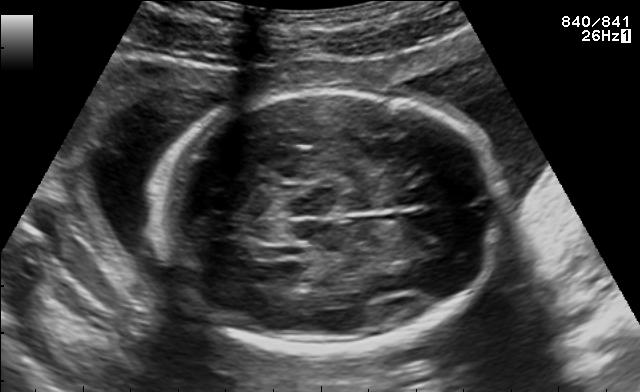
In this fetal brain, trans-thalamic plane, give bounding boxes for the head outline, cavum septum pellucidum (CSP), and lateral ventricle (LV), where visible.

Head: [152,90,507,353]